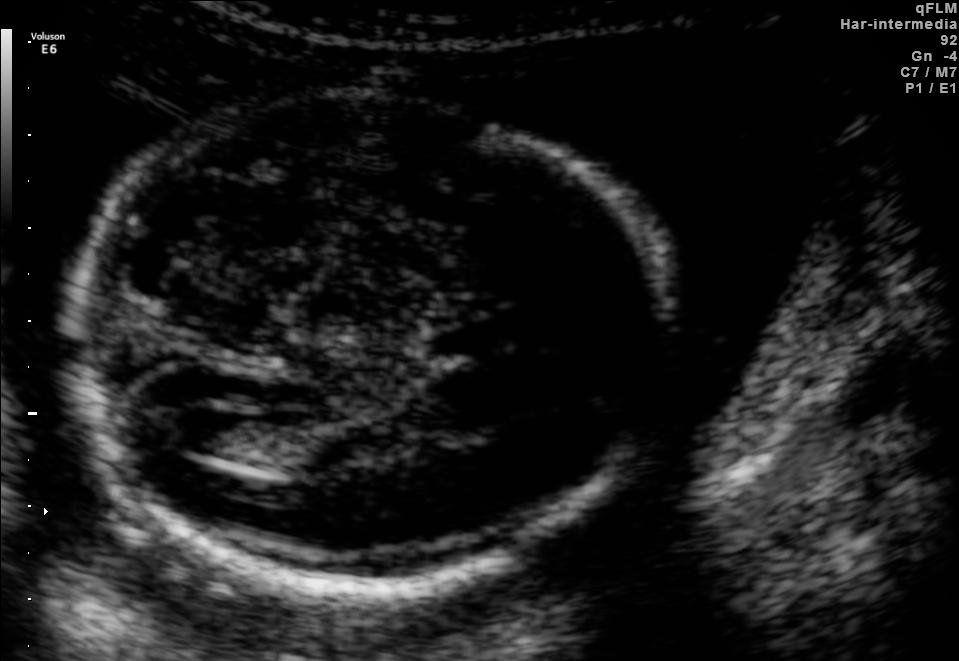
Fetal brain, trans-ventricular plane. Locate the fetal head and, if visible, the cavum septum pellucidum (CSP) and lateral ventricle (LV). Give bounding boxes as [x1,y1,x2,y2].

Head: [51,87,688,598]
Lateral ventricle: [165,401,250,462]